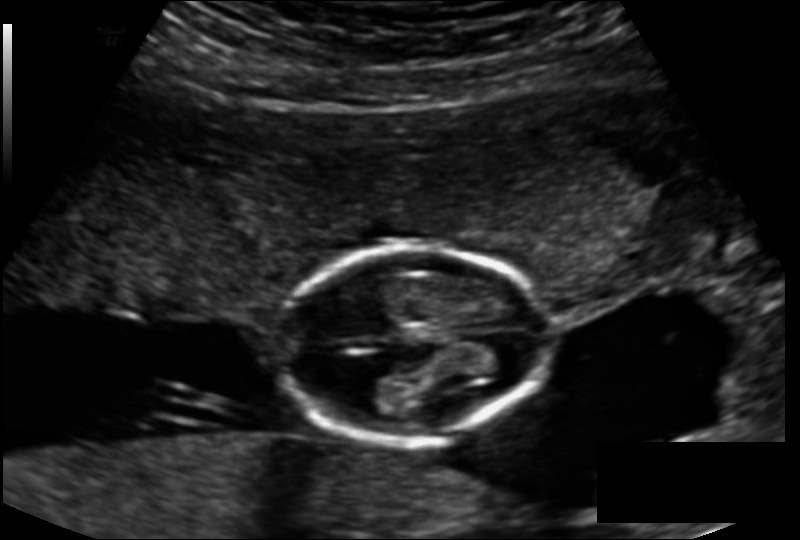
In this fetal head ultrasound, give bounding boxes for the head outline, cavum septum pellucidum (CSP), and lateral ventricle (LV), where visible. Image width: 114.3 mm.

Head: [277,247,546,440]